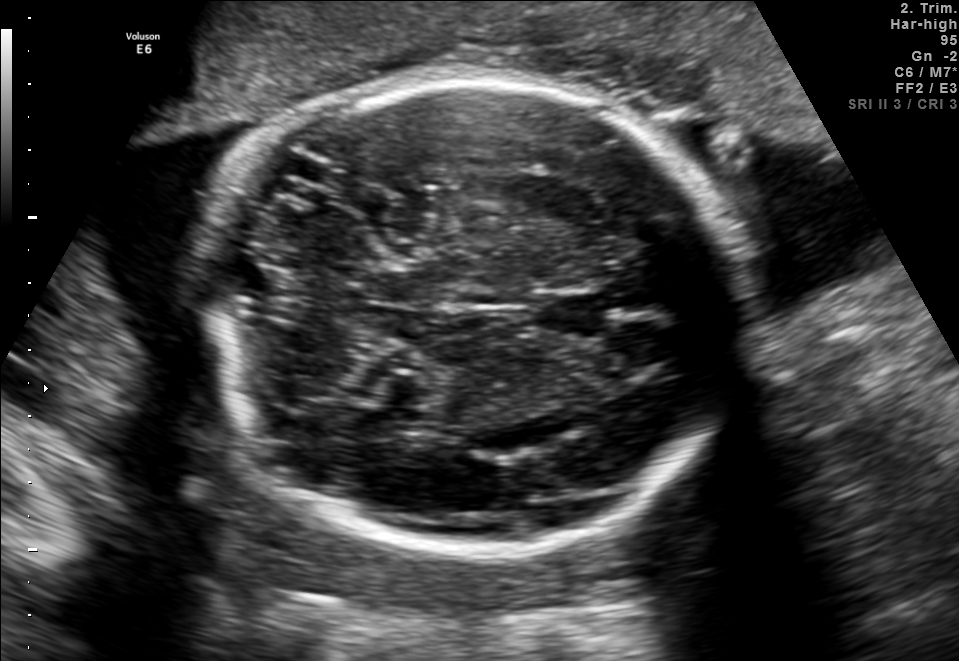
Fetal brain, trans-cerebellum plane. Where is the cavum septum pellucidum?

CSP bounding box: [536,292,603,339]